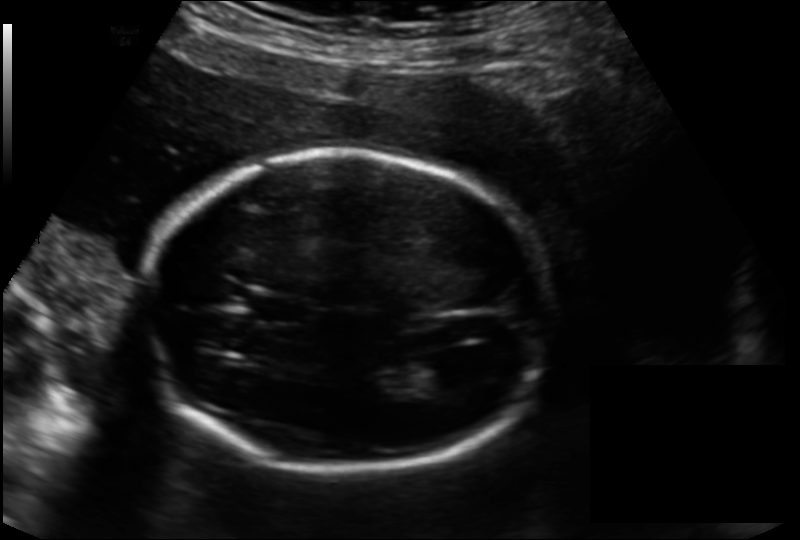
In this fetal head ultrasound, give the bounding box of the cavum septum pellucidum. Image width: 133.1 mm.

[251,292,315,329]